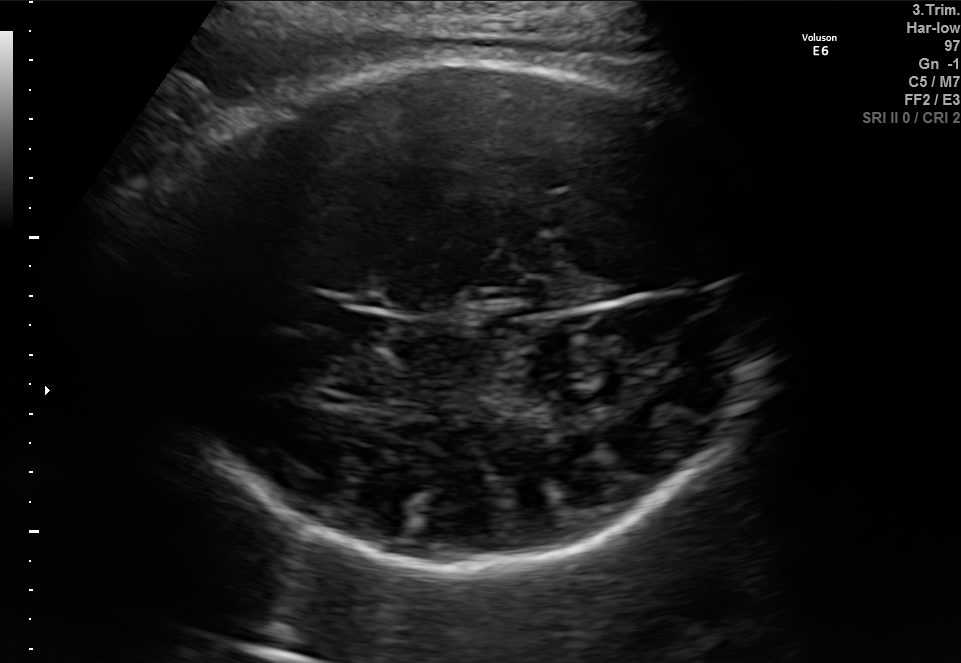
Classify this ultrasound image as one of these — fetal abdomen, fetal brain, fetal femur, fetal thorax, maternal cervix, or other. If it's fetal brain and one of the three standard brain planes (trans-thalamic, trans-cerebellum, trans-ventricular), name which.

Fetal brain (trans-thalamic plane)